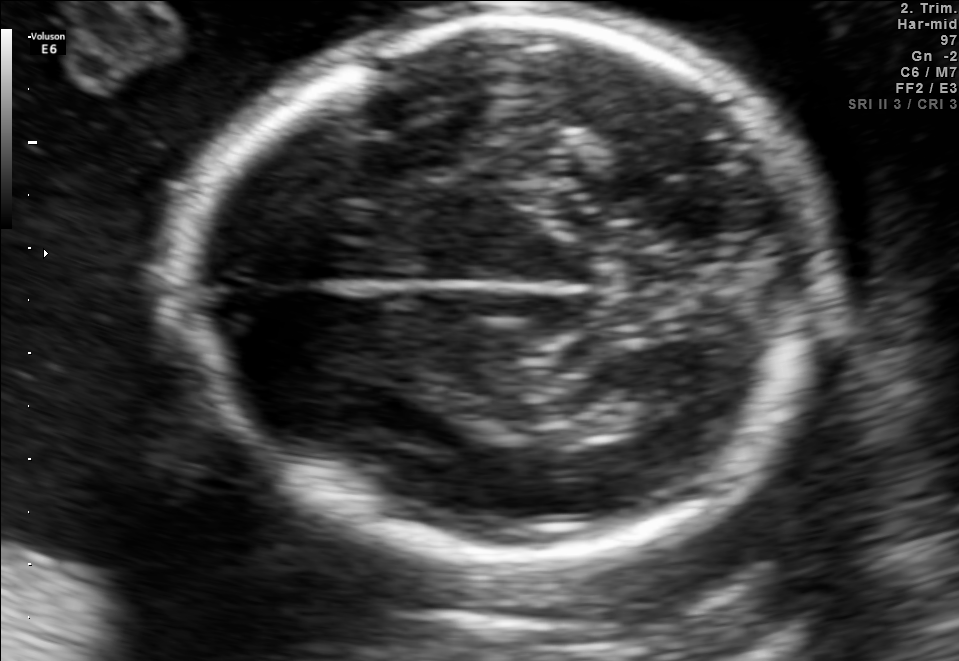
Fetal brain, trans-thalamic plane. Give [x1,y1,x2,y2] bounding boxes for each visible structure among: fetal head, CSP, LV.

Head: [177,17,836,568]